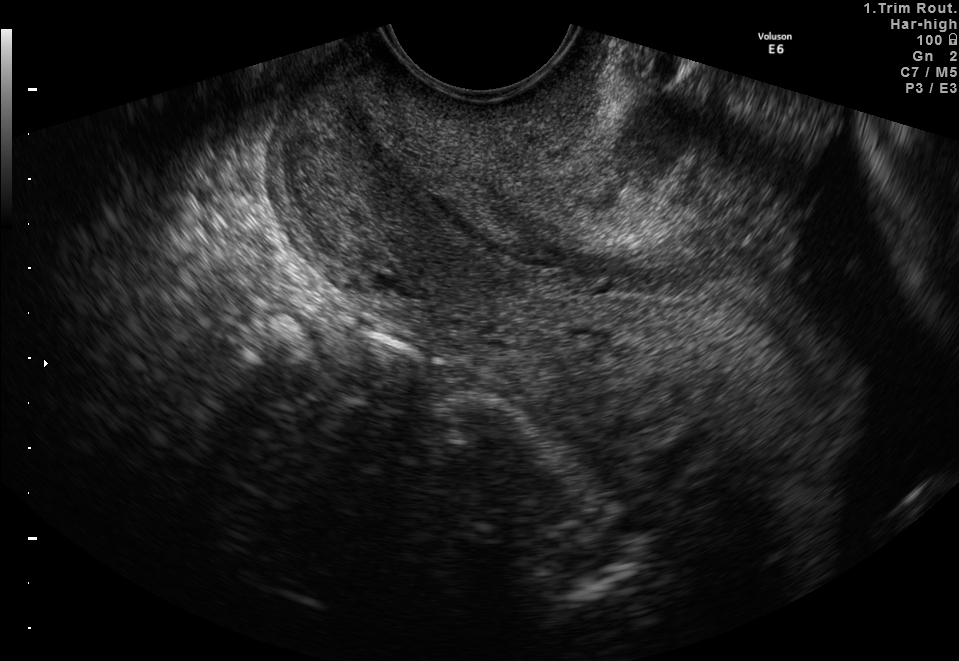
Classify this ultrasound image as one of these — fetal abdomen, fetal brain, fetal femur, fetal thorax, maternal cervix, or other. If it's fetal brain and one of the three standard brain planes (trans-thalamic, trans-cerebellum, trans-ventricular), name which.

Maternal cervix